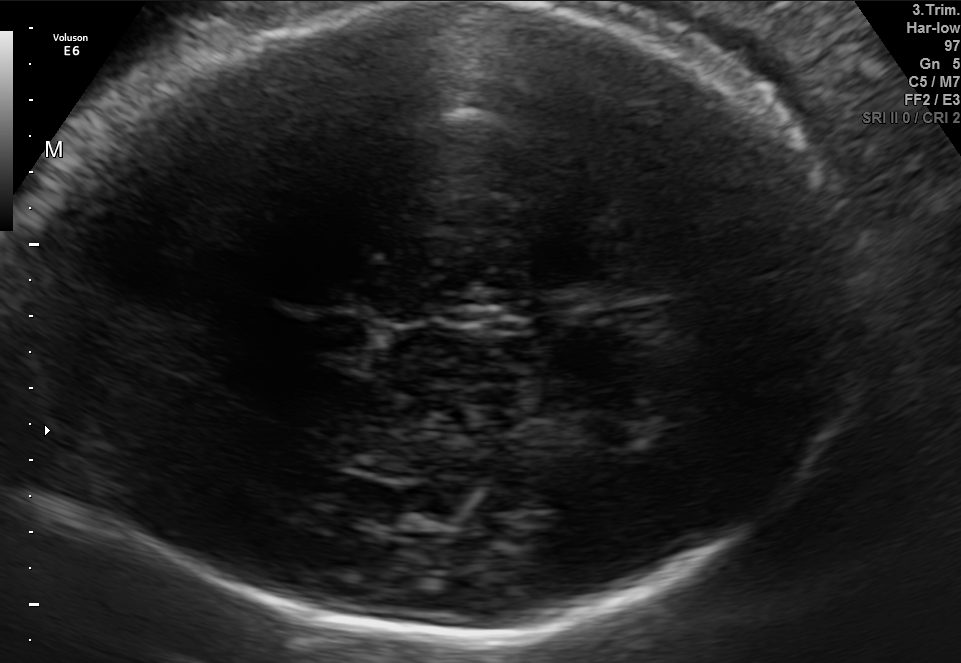
Fetal brain, trans-thalamic plane. Where is the fetal head?

Head bounding box: [5,3,854,636]